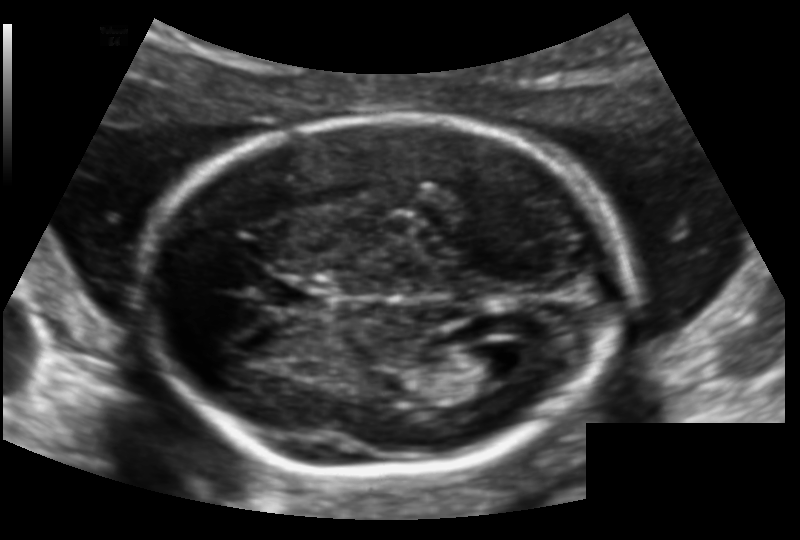
Fetal head ultrasound. Image width: 102.0 mm. Where is the fetal head?

Head bounding box: [145,115,623,477]